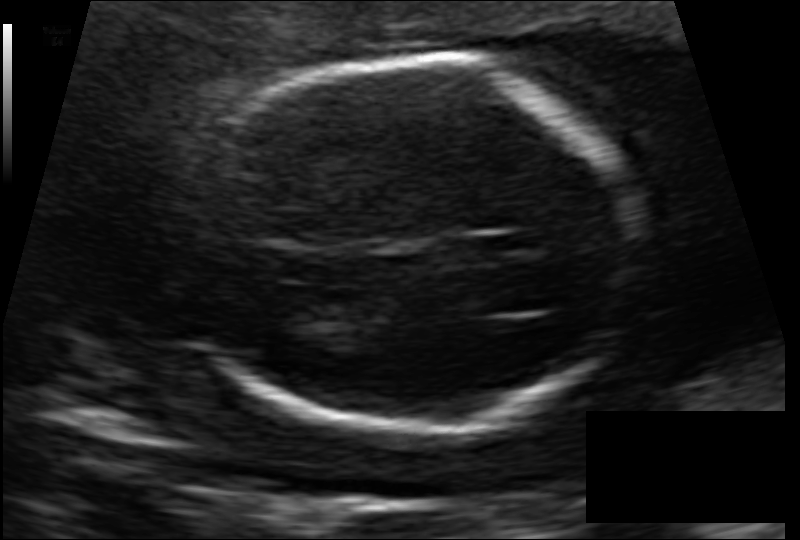
Estimate the fetal head circumference from this 2D ultrasound. Image width: 103.2 mm.

Head circumference: 173.8 mm.